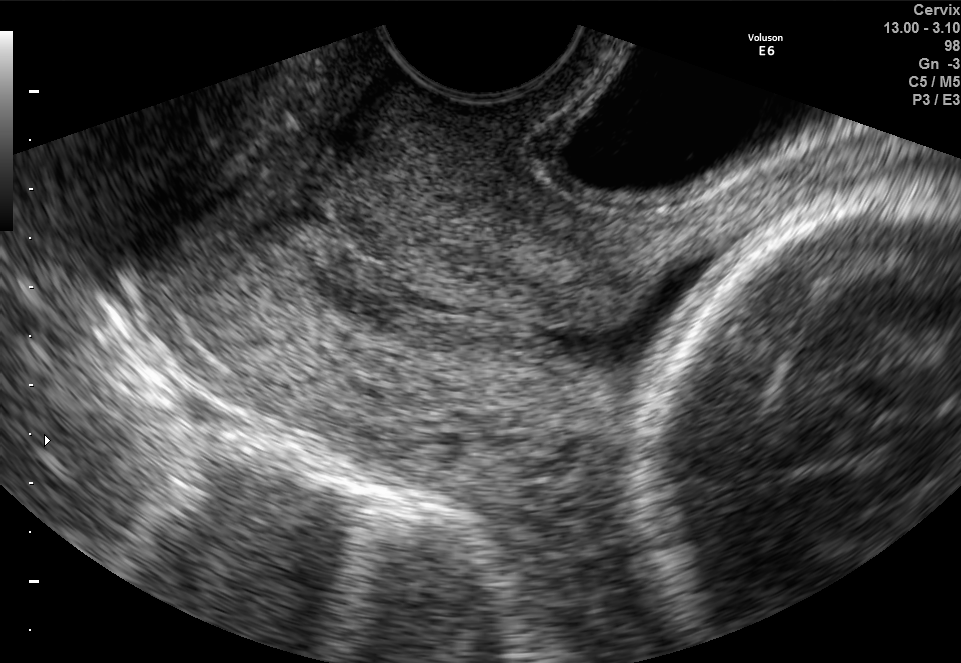
Classify this ultrasound image as one of these — fetal abdomen, fetal brain, fetal femur, fetal thorax, maternal cervix, or other. If it's fetal brain and one of the three standard brain planes (trans-thalamic, trans-cerebellum, trans-ventricular), name which.

Maternal cervix